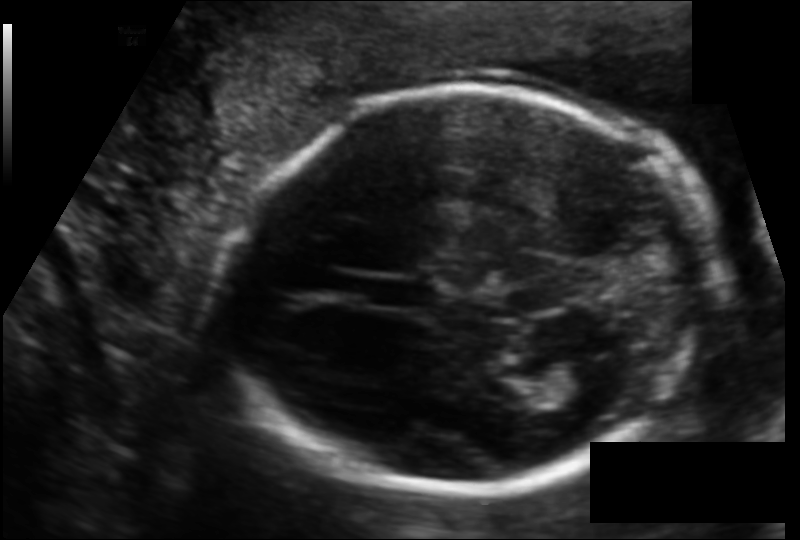
Fetal head ultrasound. Image width: 95.3 mm. Locate the fetal head and, if visible, the cavum septum pellucidum (CSP) and lateral ventricle (LV). Give bounding boxes as [x1,y1,x2,y2].

Head: [232,83,717,491]
CSP: [370,277,434,308]
Lateral ventricle: [527,347,624,417]